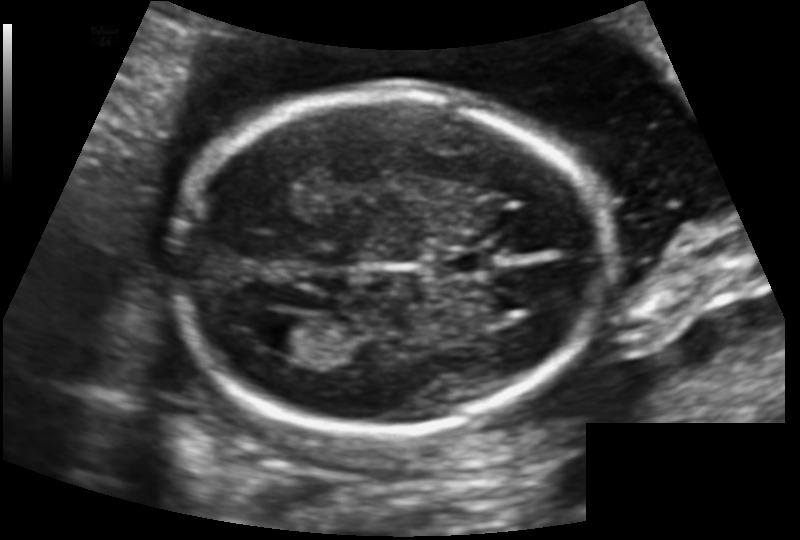
Fetal head ultrasound. Image width: 103.5 mm. Locate the fetal head and, if visible, the cavum septum pellucidum (CSP) and lateral ventricle (LV). Give bounding boxes as [x1,y1,x2,y2].

Head: [176,92,604,433]
CSP: [432,248,494,277]
Lateral ventricle: [255,309,324,357]